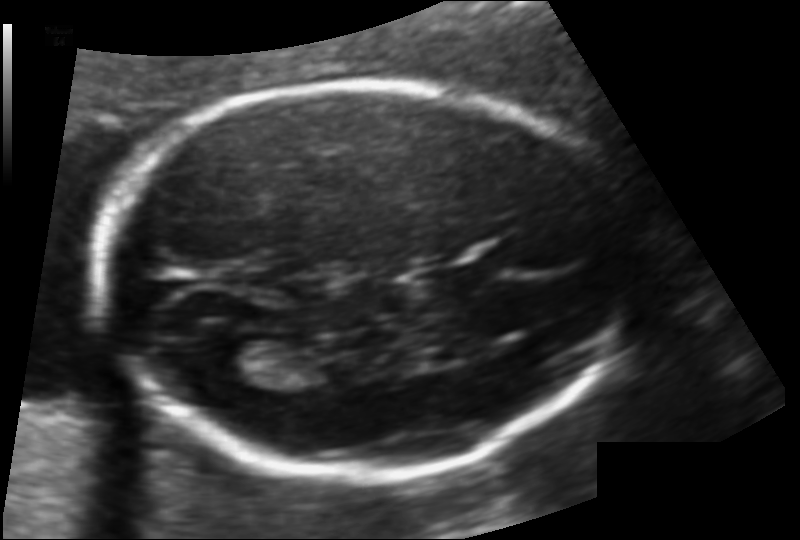
Fetal head ultrasound. Image width: 93.3 mm. Locate the lateral ventricle.

Lateral ventricle: [200,339,280,379]